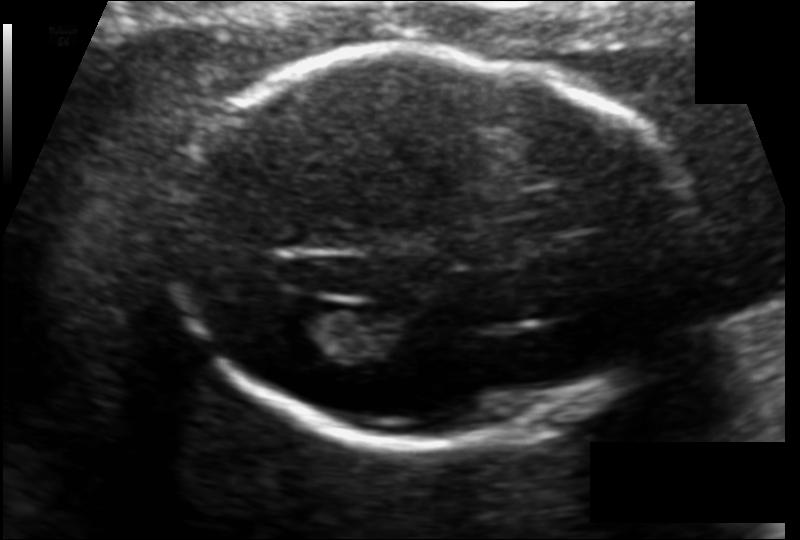
In this fetal head ultrasound, give bounding boxes for the head outline, cavum septum pellucidum (CSP), and lateral ventricle (LV), where visible. Image width: 96.2 mm.

Head: [175,49,688,450]
Lateral ventricle: [267,309,350,366]